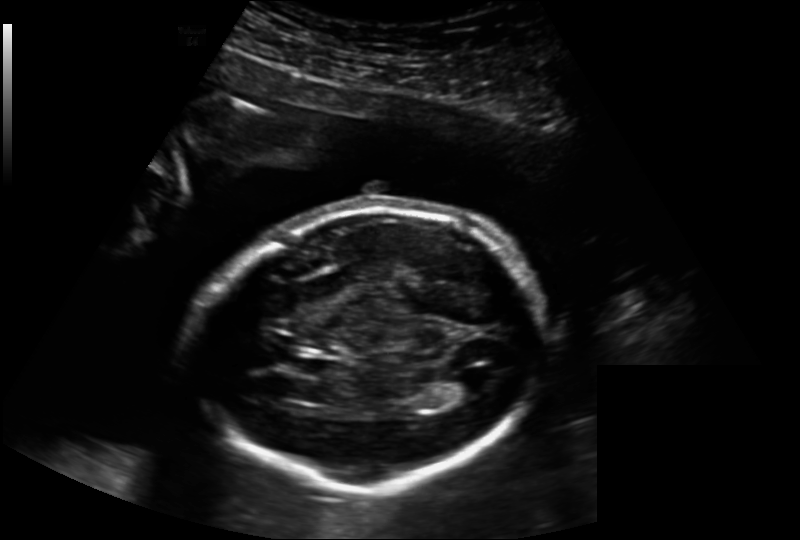
Fetal head ultrasound. Image width: 161.7 mm. Locate the lateral ventricle.

Lateral ventricle: [445,367,490,404]